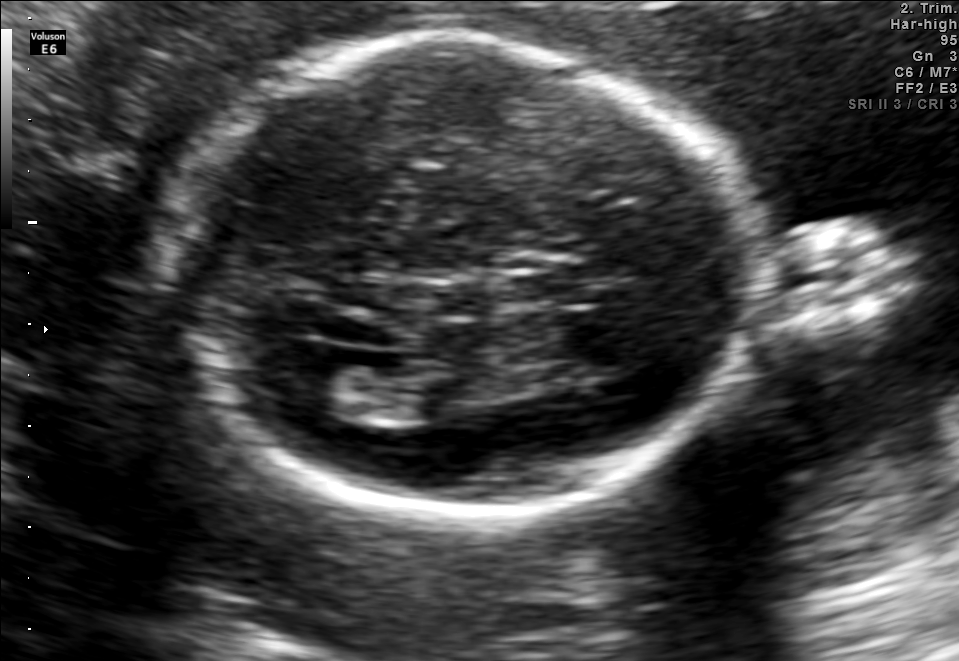
In this fetal brain, trans-ventricular plane, give the bounding box of the lateral ventricle.

[256,341,362,417]